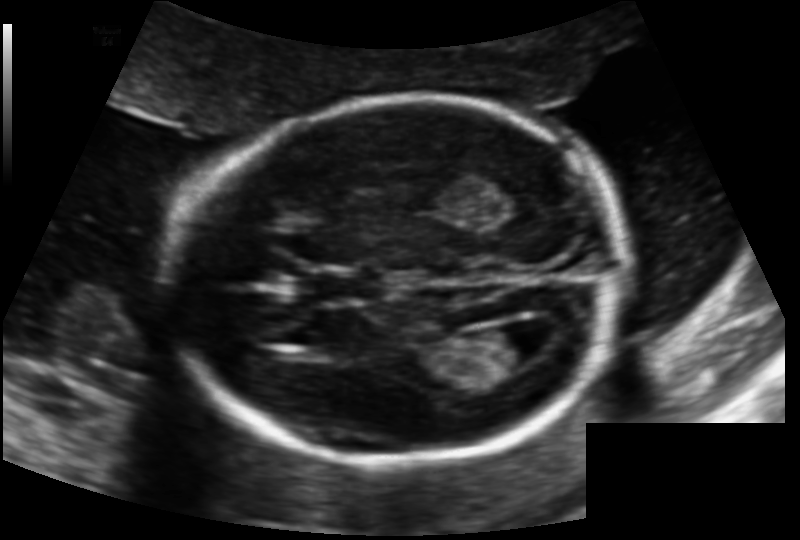
Estimate the fetal head circumference from this 2D ultrasound.

Head circumference: 174.9 mm (image width 104.9 mm).